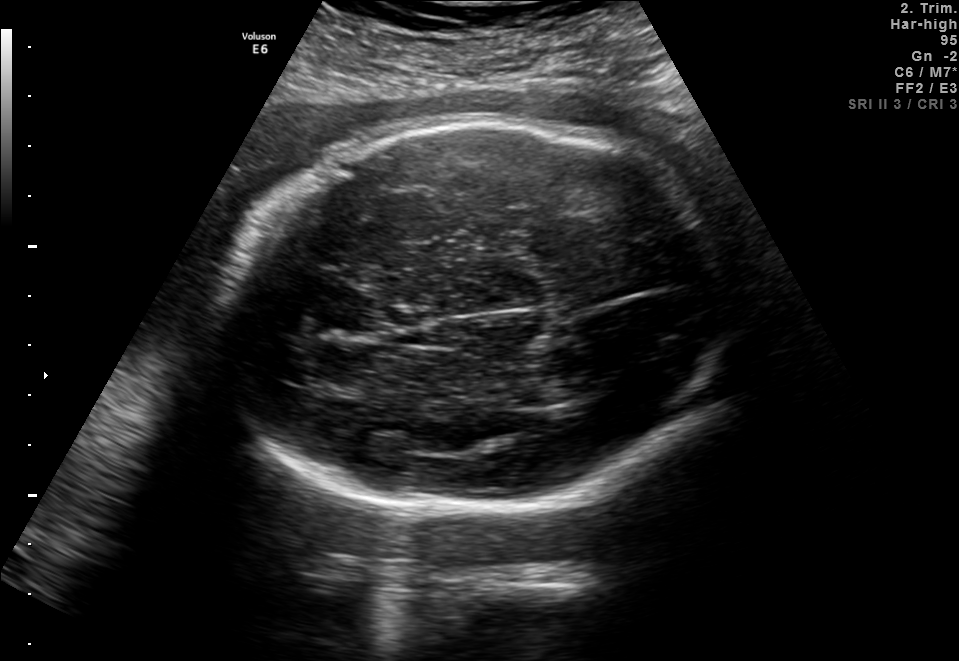
In this fetal brain, trans-thalamic plane, give bounding boxes for the head outline, cavum septum pellucidum (CSP), and lateral ventricle (LV), where visible.

Head: [224,125,743,508]
Lateral ventricle: [542,368,611,409]